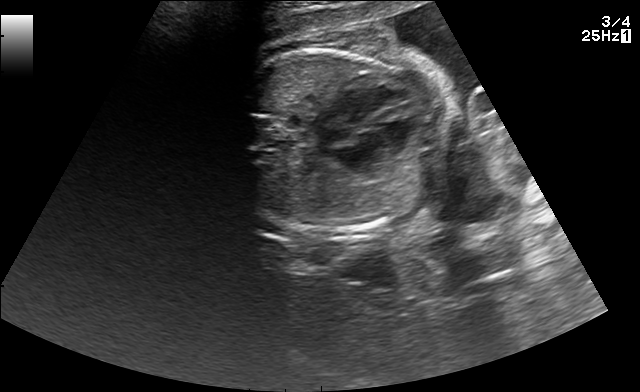
Classify this ultrasound image as one of these — fetal abdomen, fetal brain, fetal femur, fetal thorax, maternal cervix, or other. If it's fetal brain and one of the three standard brain planes (trans-thalamic, trans-cerebellum, trans-ventricular), name which.

Fetal thorax